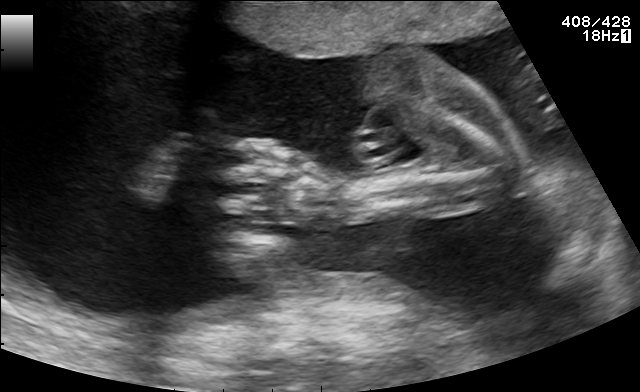
Which standard ultrasound plane is shown: fetal abdomen, fetal brain, fetal femur, fetal thorax, maternal cervix, or other? If it's fetal brain and one of the three standard brain planes (trans-thalamic, trans-cerebellum, trans-ventricular), name which.

Other